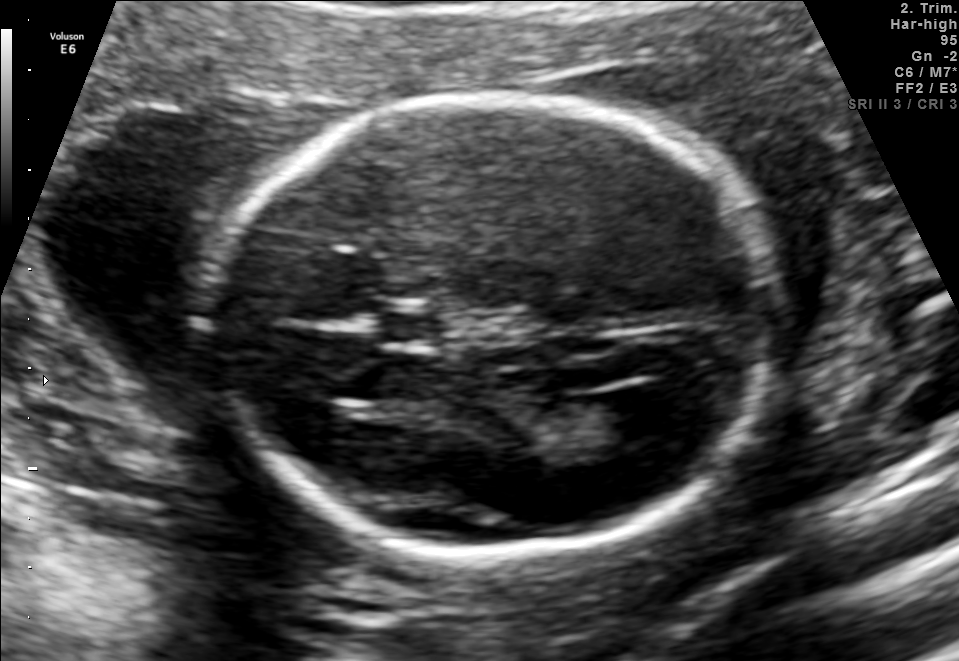
Identify the standard plane in this ultrasound image: fetal abdomen, fetal brain, fetal femur, fetal thorax, maternal cervix, or other. If it's fetal brain and one of the three standard brain planes (trans-thalamic, trans-cerebellum, trans-ventricular), name which.

Fetal brain (trans-ventricular plane)